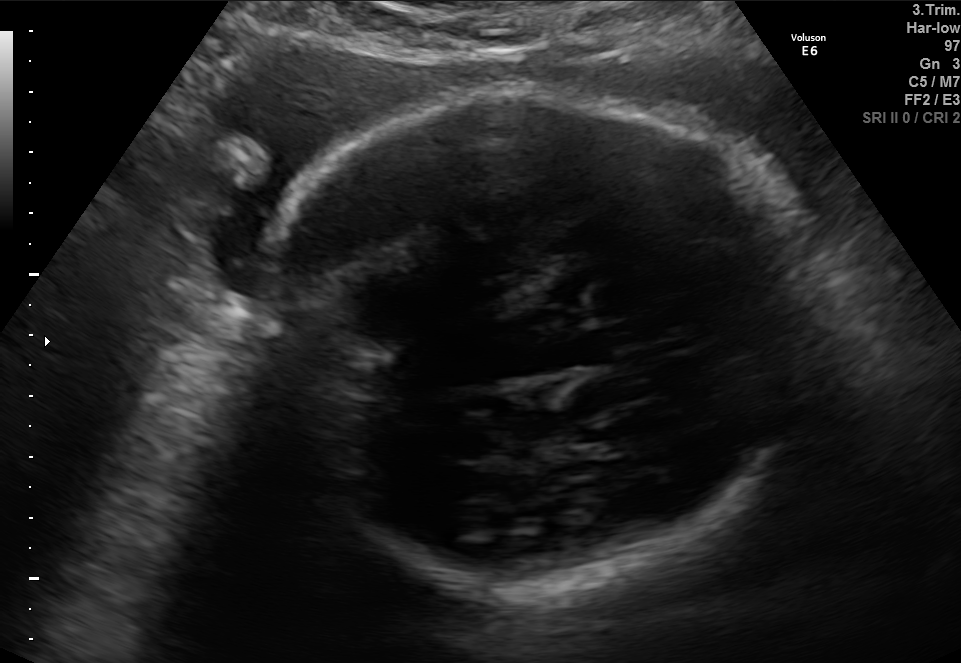
Fetal brain, trans-thalamic plane. Locate the fetal head.

Head: [254,91,806,594]